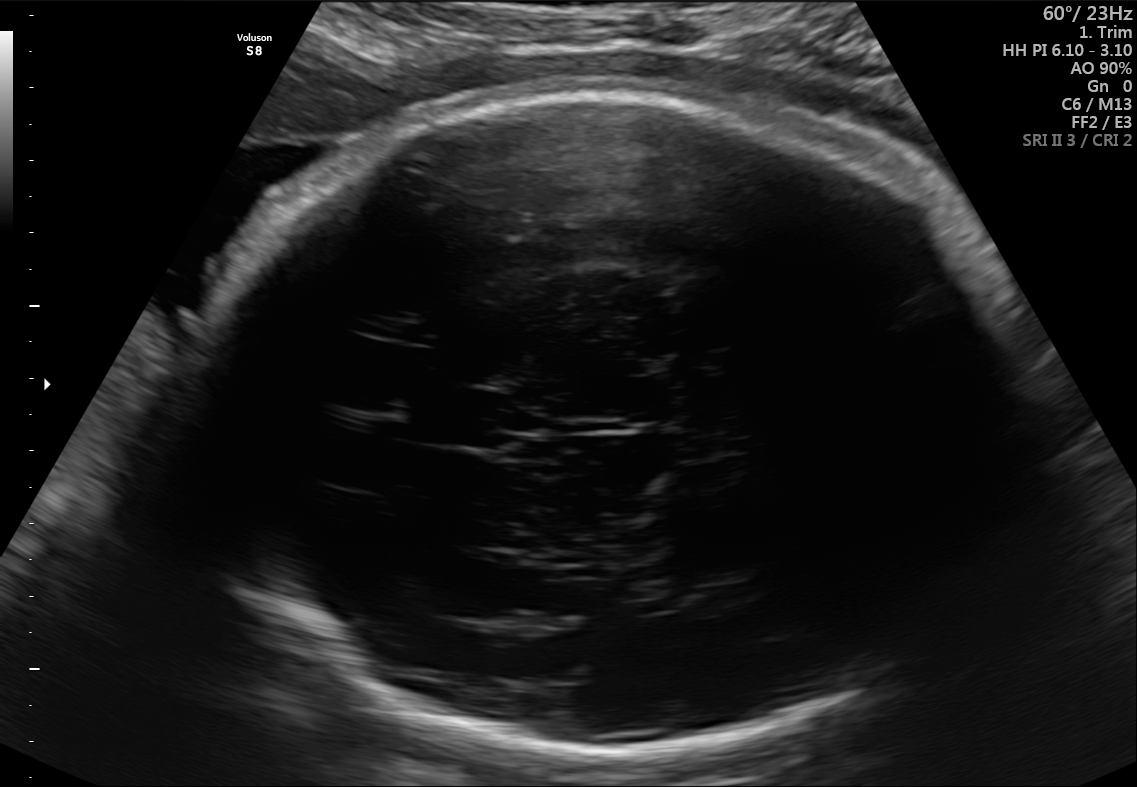
Fetal brain, trans-thalamic plane. Locate the fetal head.

Head: [179,86,1029,749]